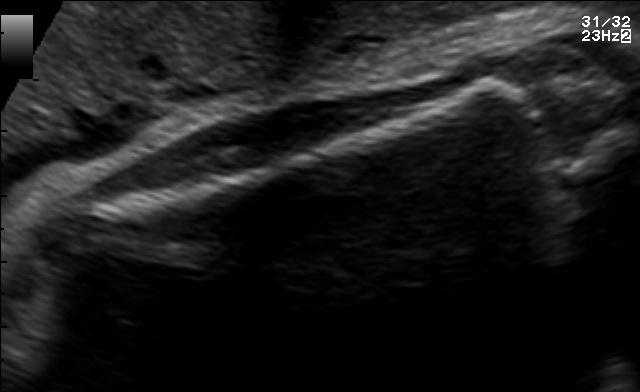
This is a 2D ultrasound frame. Does it show fetal abdomen, fetal brain, fetal femur, fetal thorax, maternal cervix, or other? If it's fetal brain and one of the three standard brain planes (trans-thalamic, trans-cerebellum, trans-ventricular), name which.

Fetal femur